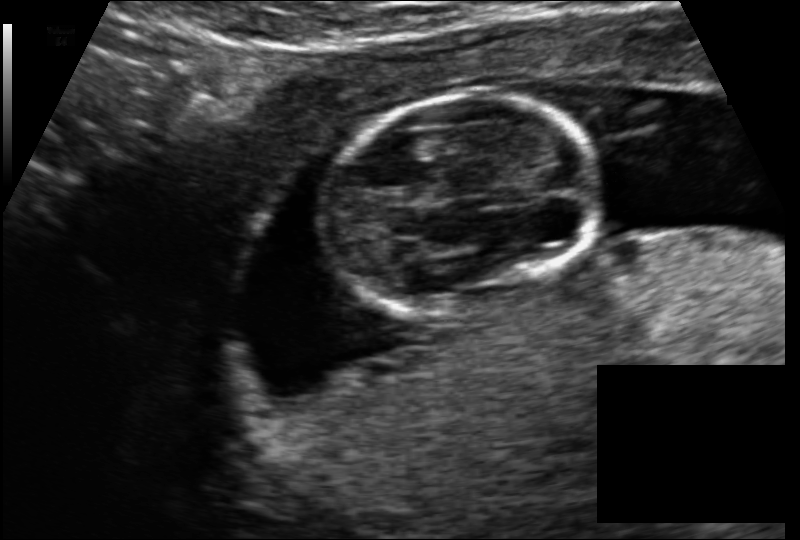
In this fetal head ultrasound, give bounding boxes for the head outline, cavum septum pellucidum (CSP), and lateral ventricle (LV), where visible. Image width: 91.1 mm.

Head: [324,95,596,313]